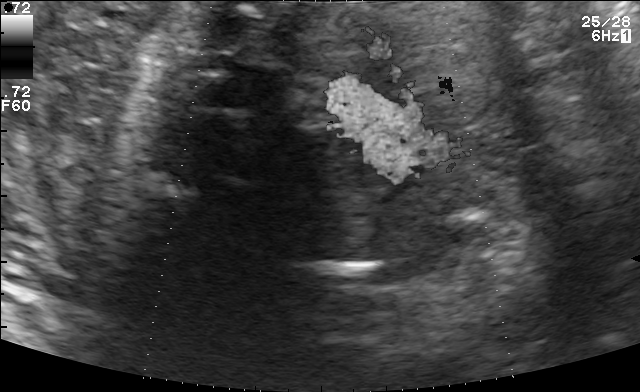
Identify the standard plane in this ultrasound image: fetal abdomen, fetal brain, fetal femur, fetal thorax, maternal cervix, or other. If it's fetal brain and one of the three standard brain planes (trans-thalamic, trans-cerebellum, trans-ventricular), name which.

Other